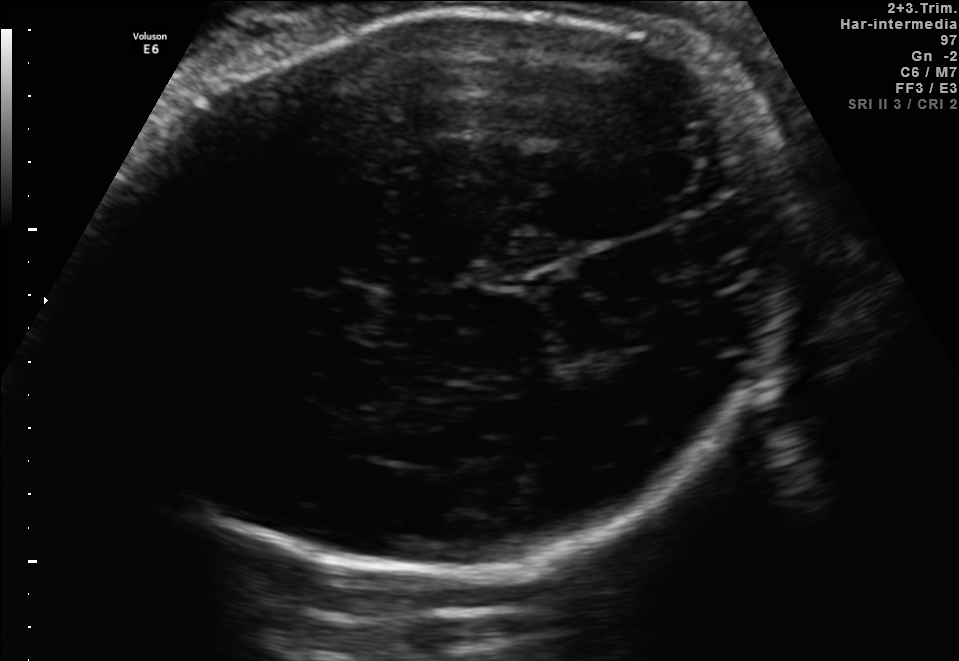
In this fetal brain, trans-thalamic plane, give bounding boxes for the head outline, cavum septum pellucidum (CSP), and lateral ventricle (LV), where visible.

Head: [98,6,797,571]